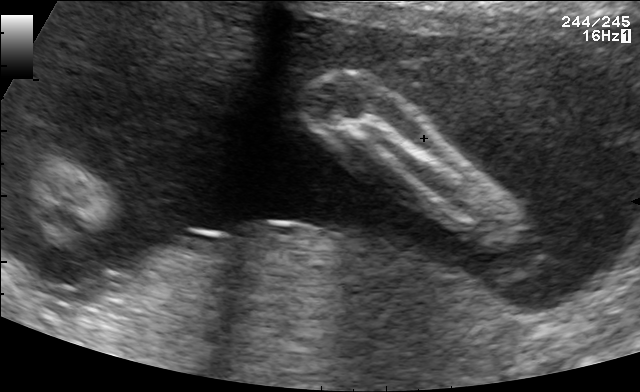
This is a 2D ultrasound frame. Does it show fetal abdomen, fetal brain, fetal femur, fetal thorax, maternal cervix, or other? If it's fetal brain and one of the three standard brain planes (trans-thalamic, trans-cerebellum, trans-ventricular), name which.

Other